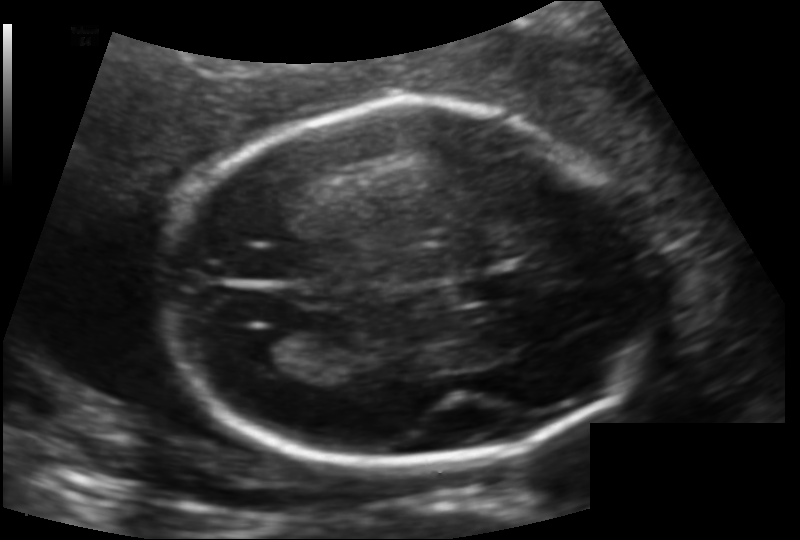
Fetal head ultrasound. Image width: 106.2 mm. Where is the lateral ventricle?

Lateral ventricle bounding box: [228,325,298,371]